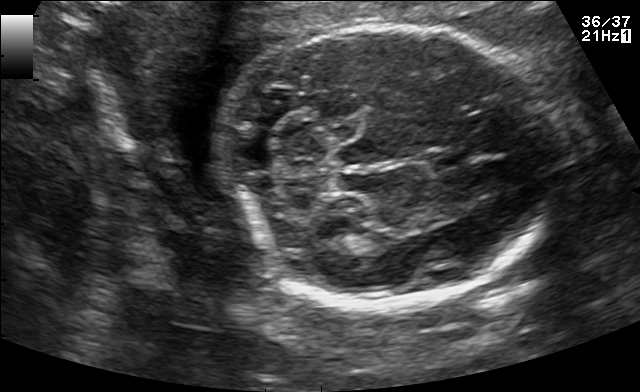
Fetal brain, trans-cerebellum plane. Locate the cavum septum pellucidum.

CSP: [422,138,479,175]